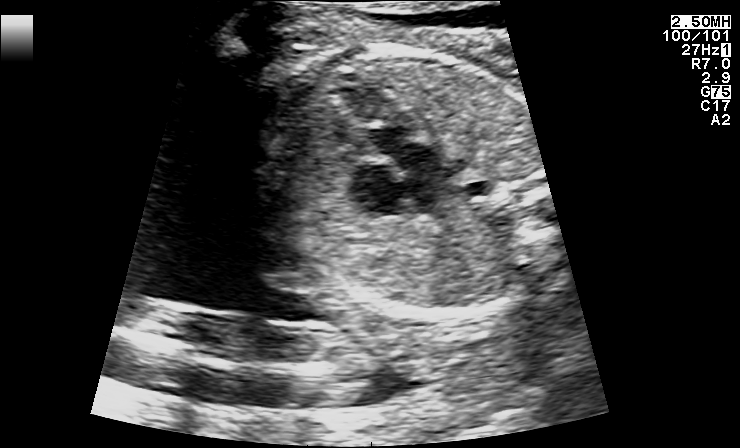
Classify this ultrasound image as one of these — fetal abdomen, fetal brain, fetal femur, fetal thorax, maternal cervix, or other. If it's fetal brain and one of the three standard brain planes (trans-thalamic, trans-cerebellum, trans-ventricular), name which.

Fetal thorax